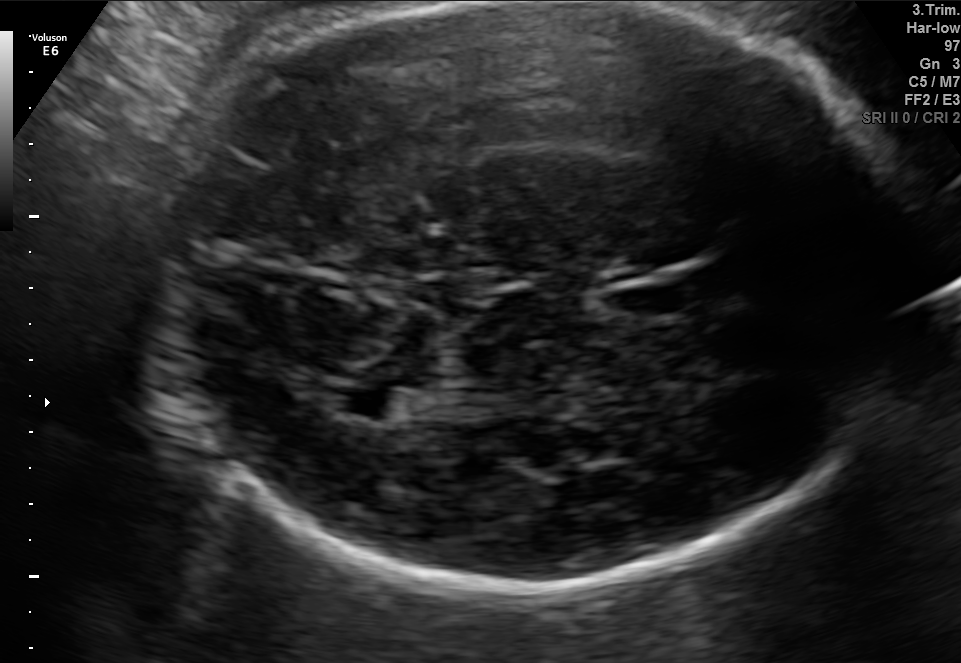
Fetal brain, trans-thalamic plane. Where is the fetal head?

Head bounding box: [167,2,912,591]